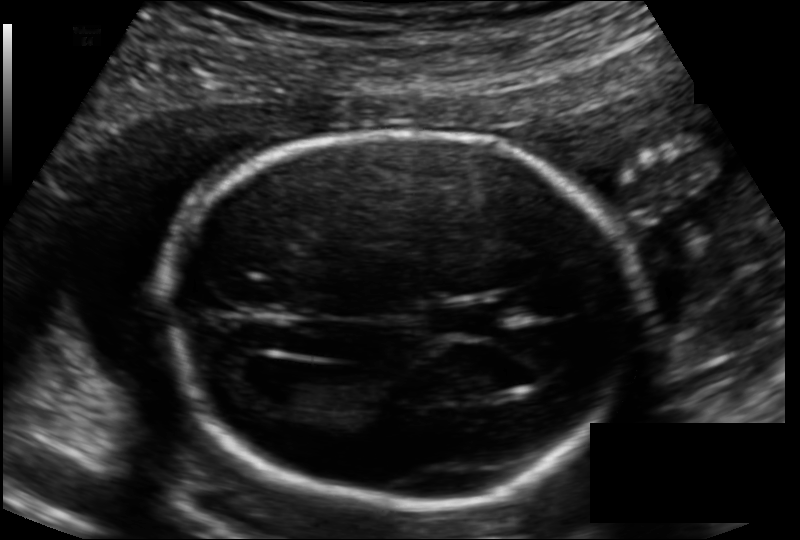
In this fetal head ultrasound, give the bounding box of the fetal head. Image width: 100.8 mm.

[168,133,634,505]